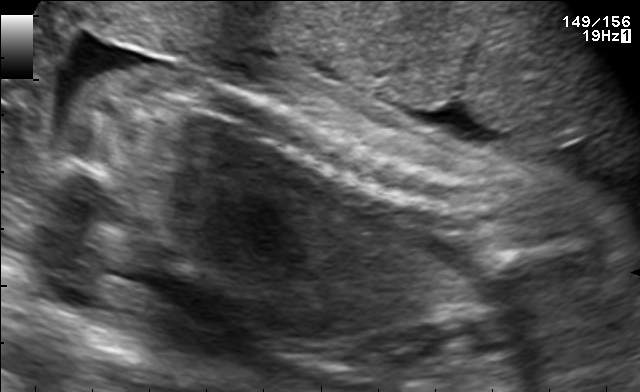
Classify this ultrasound image as one of these — fetal abdomen, fetal brain, fetal femur, fetal thorax, maternal cervix, or other. If it's fetal brain and one of the three standard brain planes (trans-thalamic, trans-cerebellum, trans-ventricular), name which.

Other